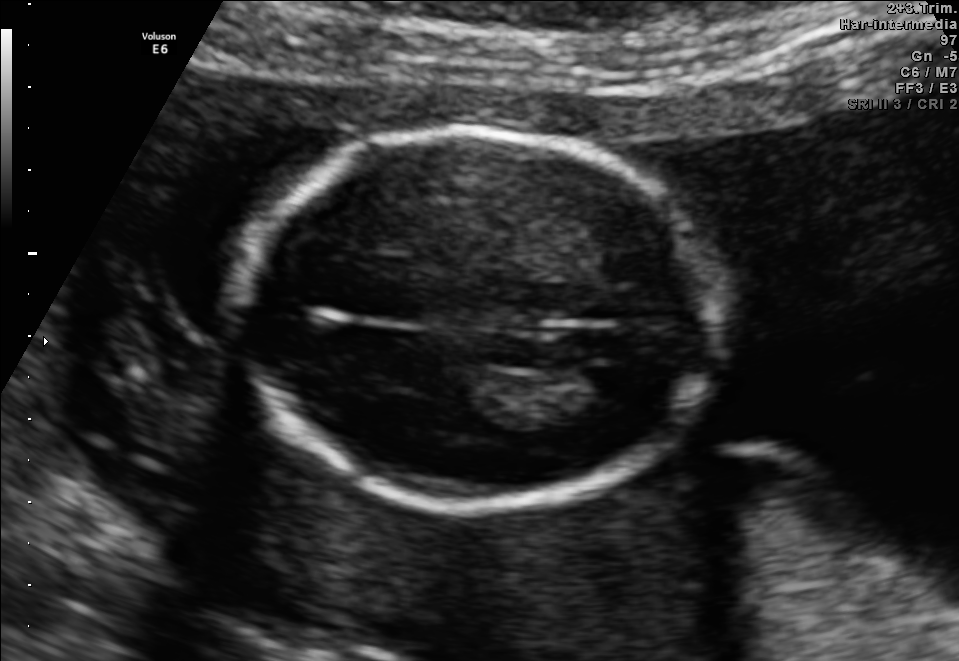
Fetal brain, trans-ventricular plane. Locate the fetal head and, if visible, the cavum septum pellucidum (CSP) and lateral ventricle (LV). Give bounding boxes as [x1,y1,x2,y2].

Head: [226,122,737,515]
Lateral ventricle: [579,363,636,402]